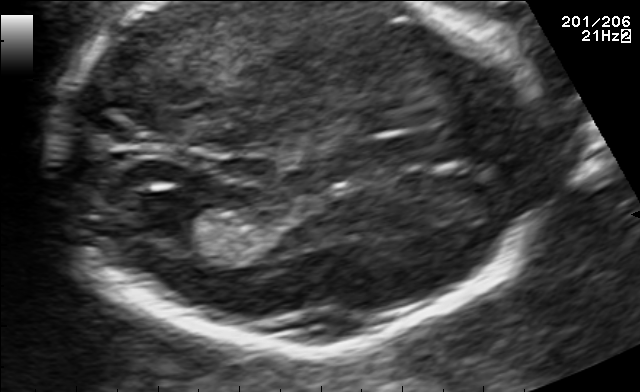
Fetal brain, trans-thalamic plane. Give [x1,y1,x2,y2] bounding boxes for each visible structure among: CSP, LV.

CSP: [369,125,459,171]
Lateral ventricle: [135,197,219,247]